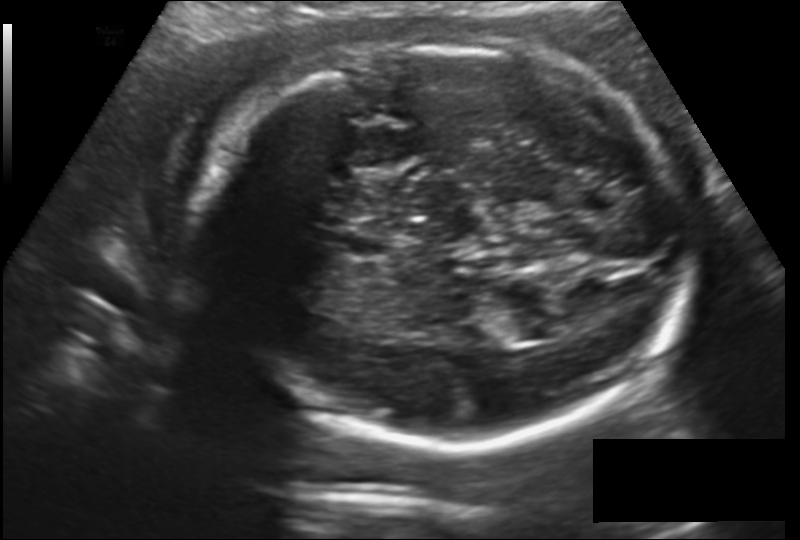
In this fetal head ultrasound, give the bounding box of the fetal head. Image width: 142.0 mm.

[195,47,697,445]